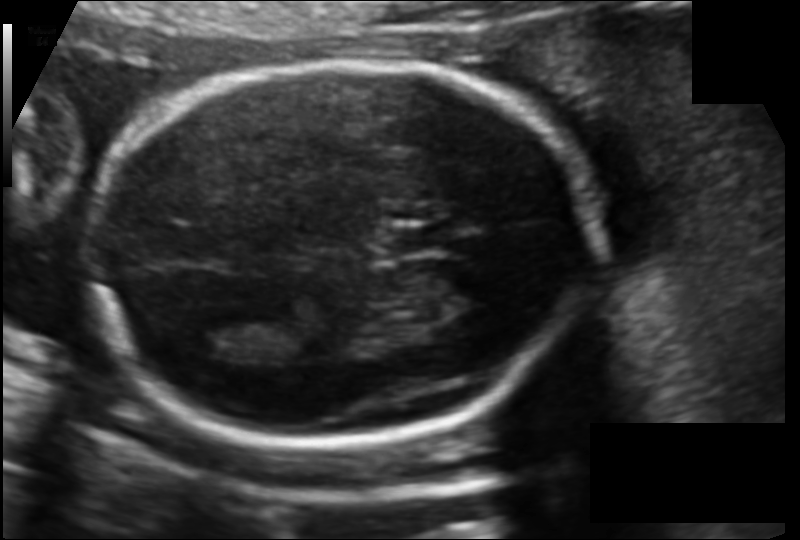
Fetal head ultrasound. Image width: 96.2 mm. Where is the lateral ventricle?

Lateral ventricle bounding box: [185,323,251,360]